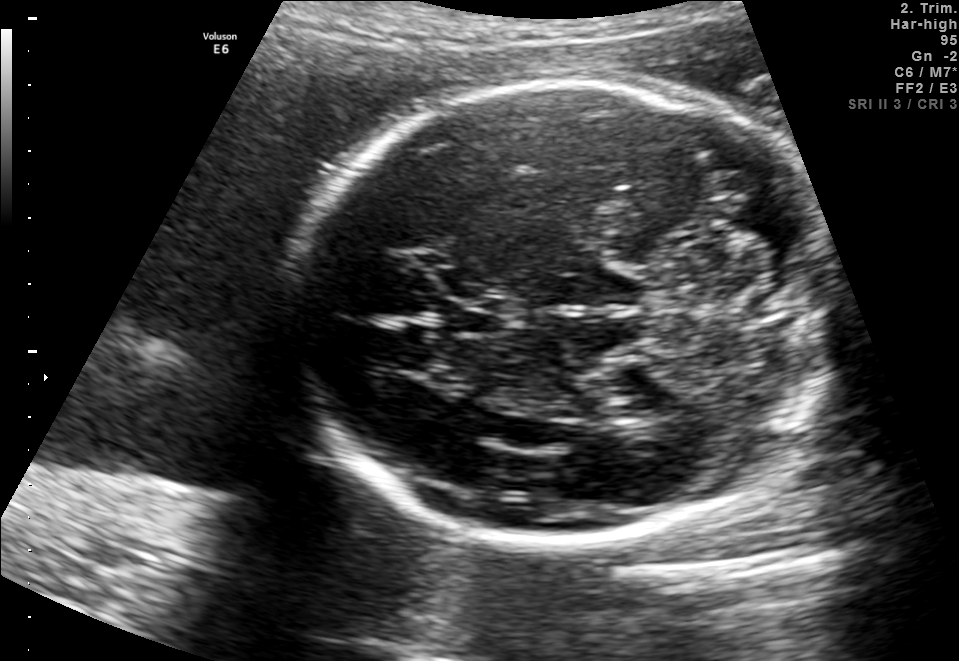
In this fetal brain, trans-cerebellum plane, give the bounding box of the fetal head.

[296,83,835,546]